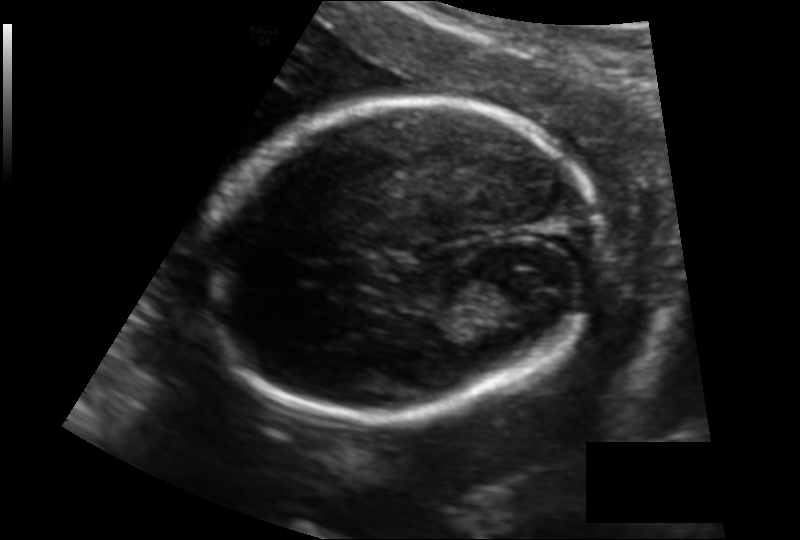
In this fetal head ultrasound, give the bounding box of the fetal head. Image width: 112.2 mm.

[199,102,600,420]